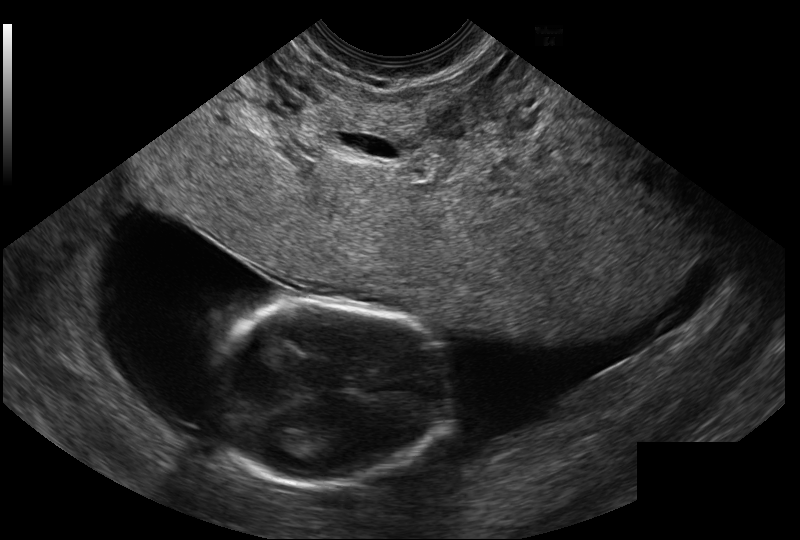
In this fetal head ultrasound, give the bounding box of the fetal head. Image width: 91.4 mm.

[209,301,452,486]